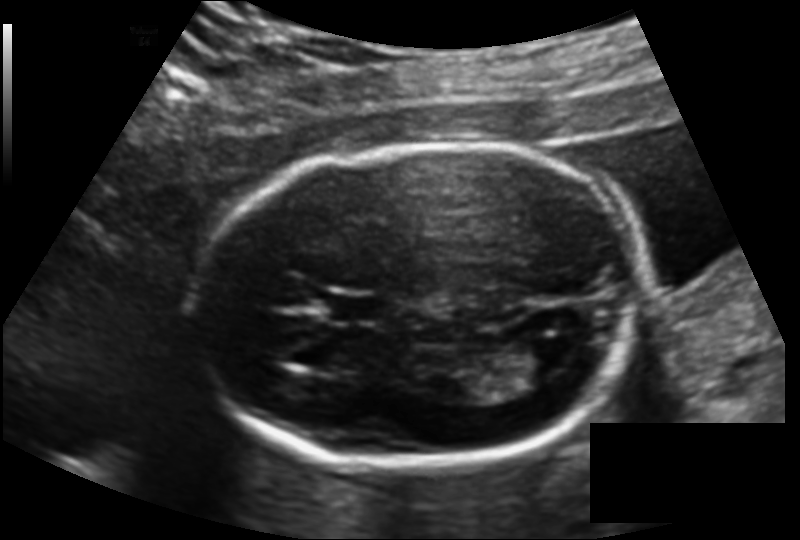
Estimate the fetal head circumference from this 2D ultrasound.

Head circumference: 174.9 mm (image width 109.3 mm).